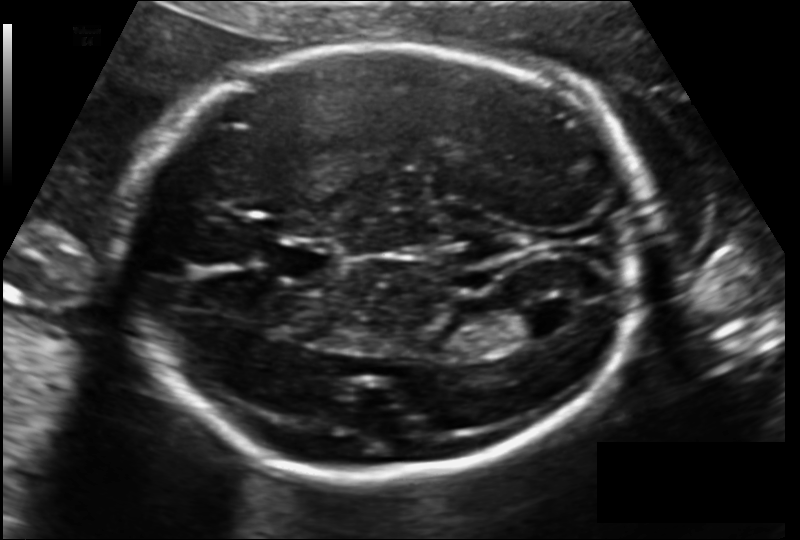
Fetal head ultrasound. Image width: 118.5 mm. Locate the lateral ventricle.

Lateral ventricle: [496,298,563,346]